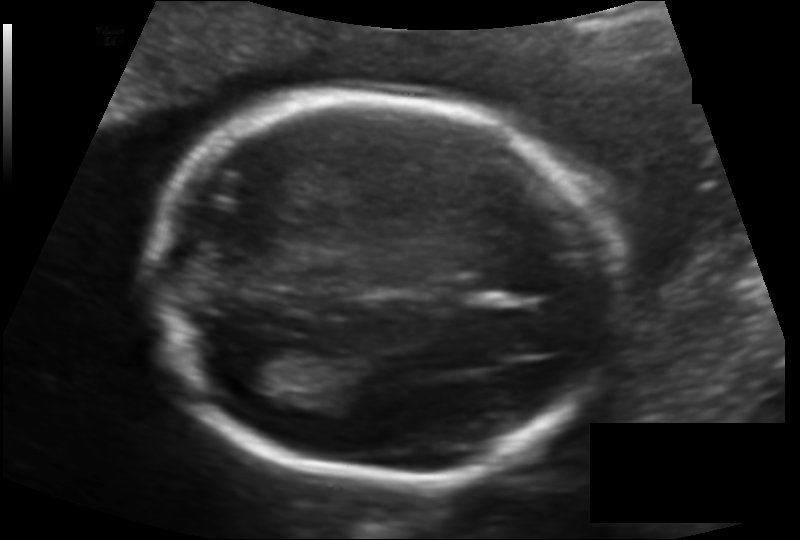
In this fetal head ultrasound, give the bounding box of the fetal head. Image width: 102.7 mm.

[152,95,616,480]